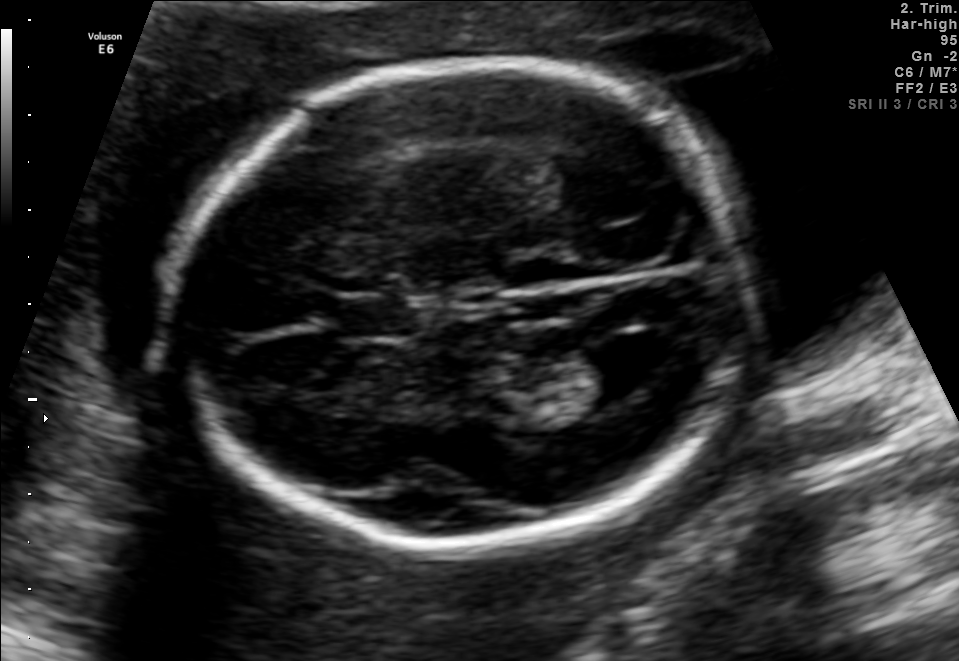
Fetal brain, trans-ventricular plane. Locate the cavum septum pellucidum.

CSP: [318,294,424,342]